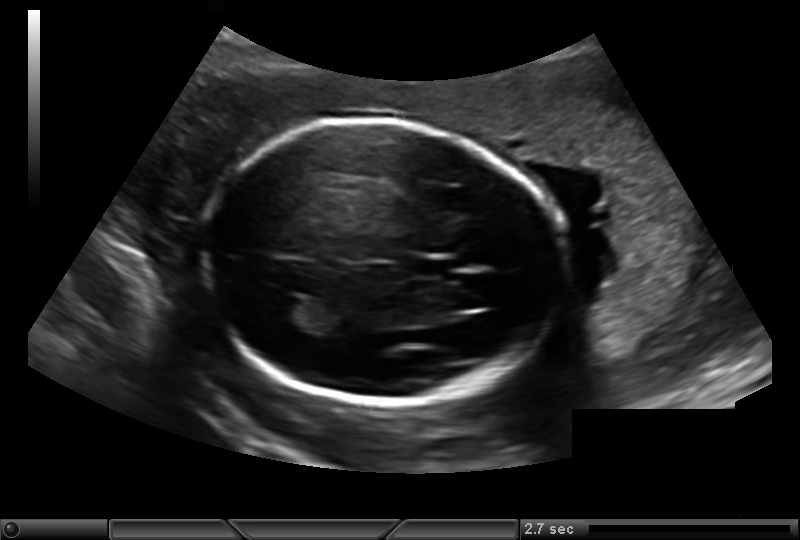
Fetal head ultrasound. Image width: 154.2 mm. Locate the cavum septum pellucidum.

CSP: [408,257,455,279]